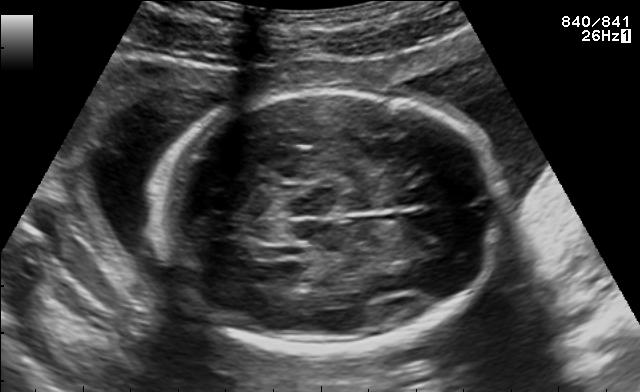
Fetal brain, trans-thalamic plane. Locate the fetal head.

Head: [152,90,507,353]